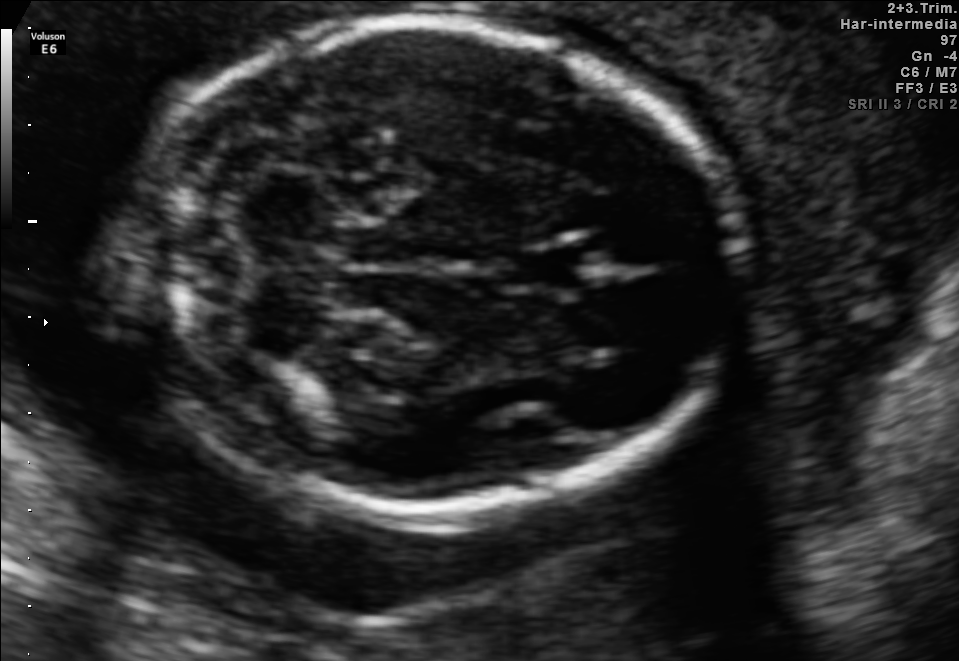
Fetal brain, trans-cerebellum plane. Locate the cavum septum pellucidum.

CSP: [504,243,590,294]